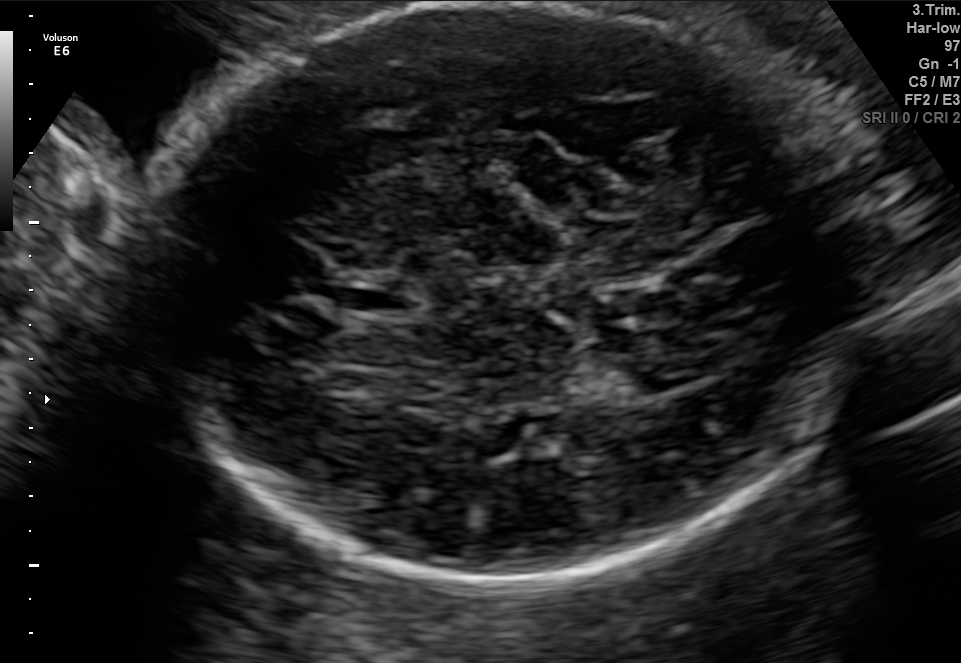
Classify this ultrasound image as one of these — fetal abdomen, fetal brain, fetal femur, fetal thorax, maternal cervix, or other. If it's fetal brain and one of the three standard brain planes (trans-thalamic, trans-cerebellum, trans-ventricular), name which.

Fetal brain (trans-thalamic plane)